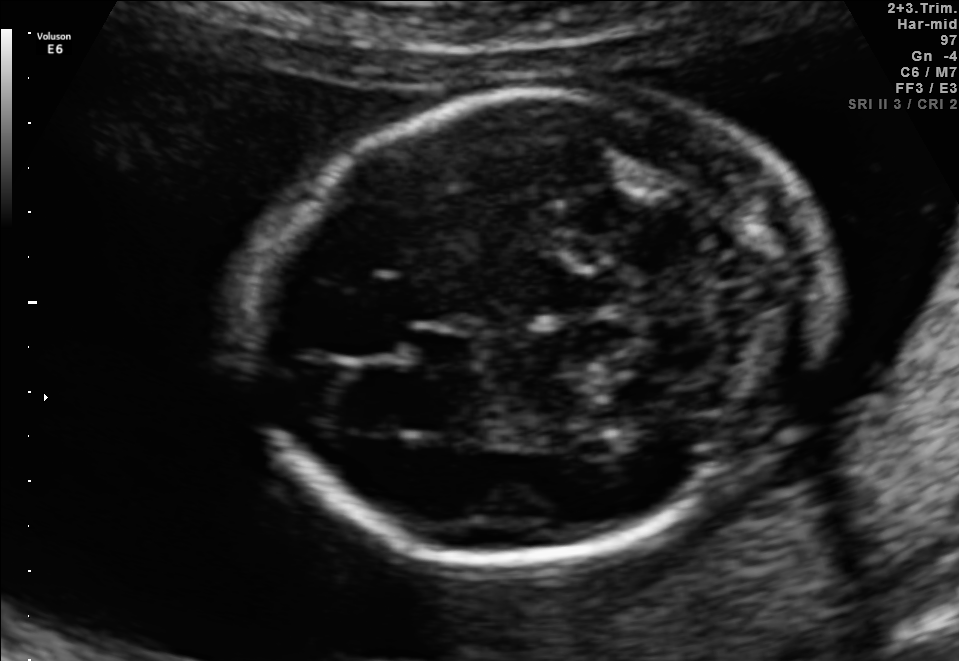
Fetal brain, trans-cerebellum plane. Where is the fetal head?

Head bounding box: [250,90,821,559]